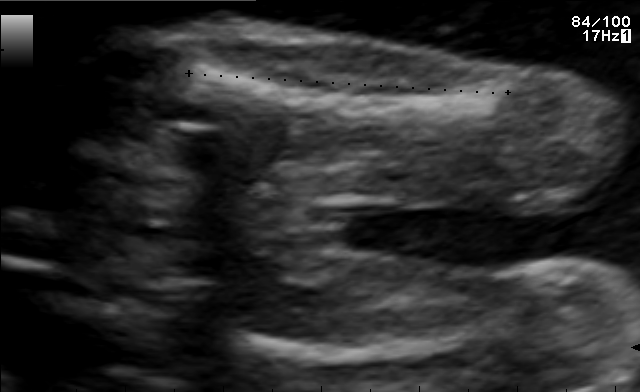
Which standard ultrasound plane is shown: fetal abdomen, fetal brain, fetal femur, fetal thorax, maternal cervix, or other? If it's fetal brain and one of the three standard brain planes (trans-thalamic, trans-cerebellum, trans-ventricular), name which.

Fetal femur